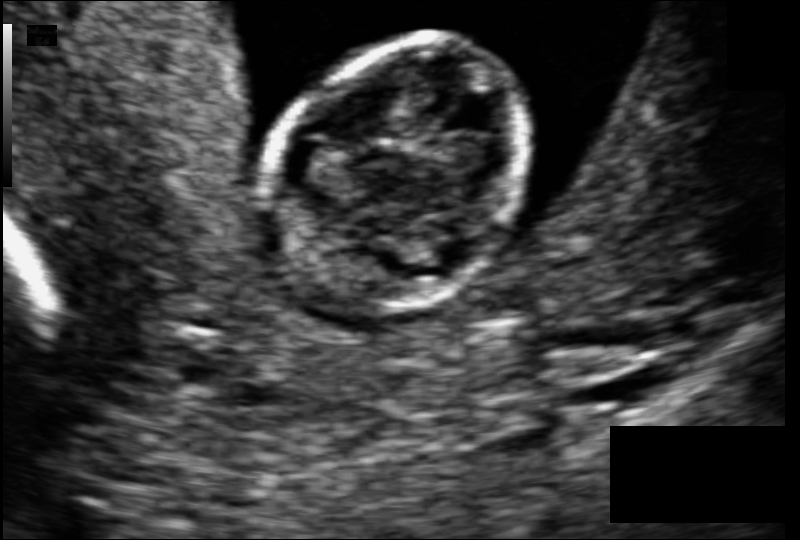
Fetal head ultrasound. Image width: 63.6 mm. Where is the fetal head?

Head bounding box: [266,41,532,315]